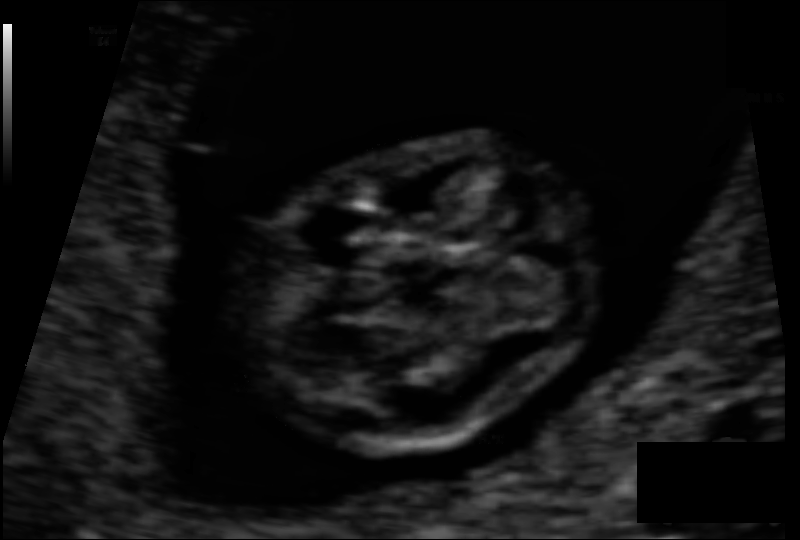
Estimate the fetal head circumference from this 2D ultrasound.

Head circumference: 65.0 mm (image width 48.2 mm).